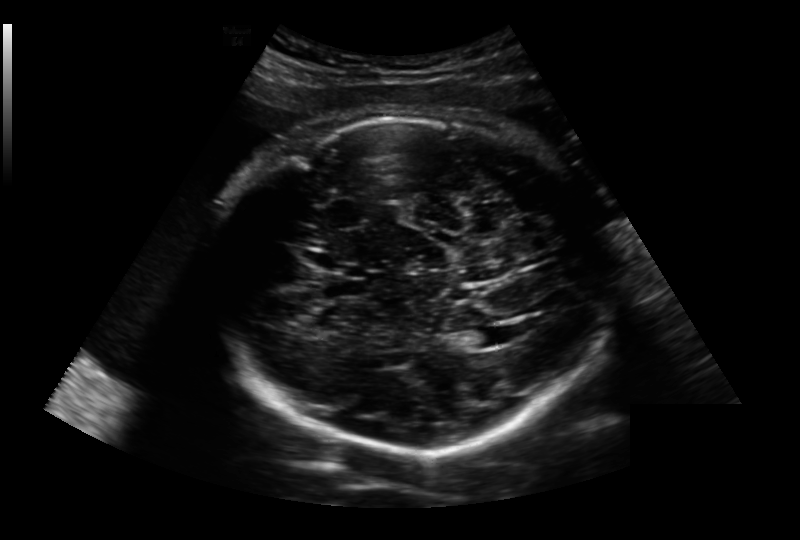
What is the fetal head circumference? Image width is 188.7 mm.

285.0 mm